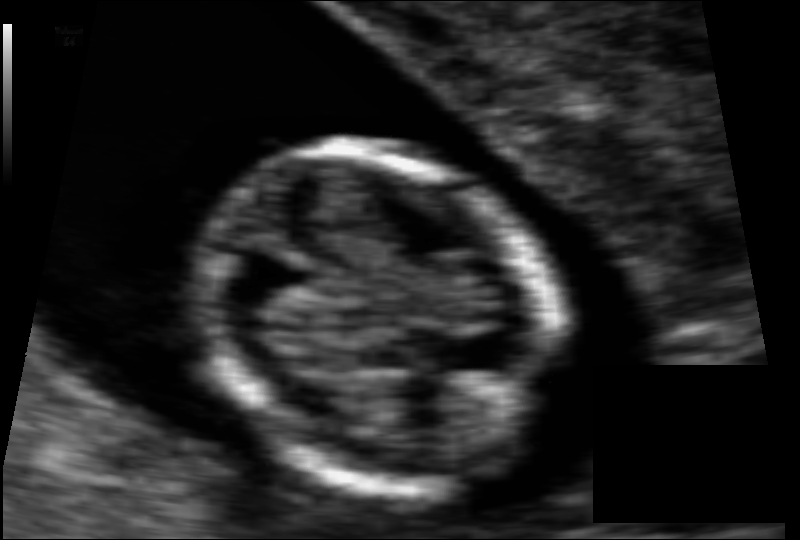
Estimate the fetal head circumference from this 2D ultrasound.

Head circumference: 69.9 mm (image width 49.4 mm).